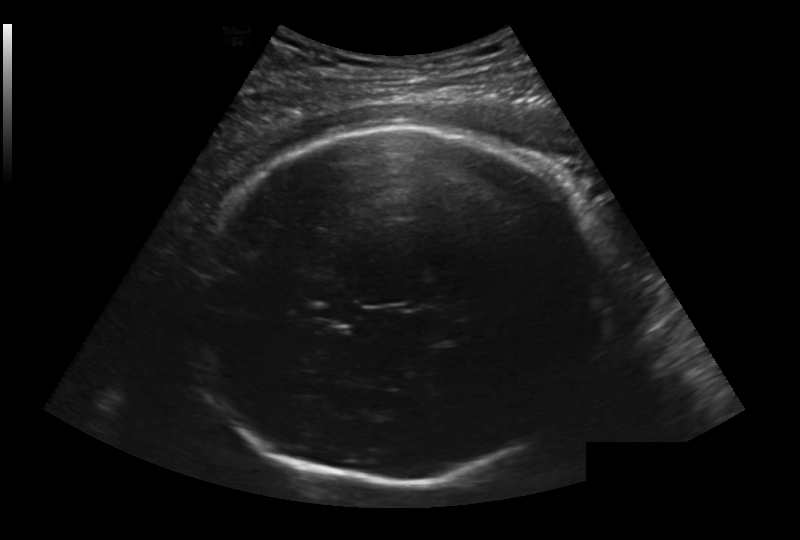
What is the fetal head circumference? Image width is 188.7 mm.

289.2 mm